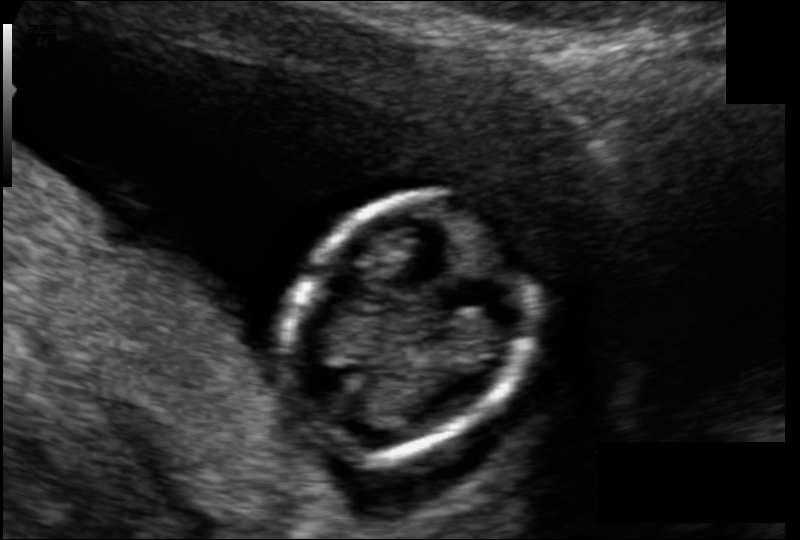
In this fetal head ultrasound, give the bounding box of the fetal head. Image width: 71.6 mm.

[285,194,536,456]